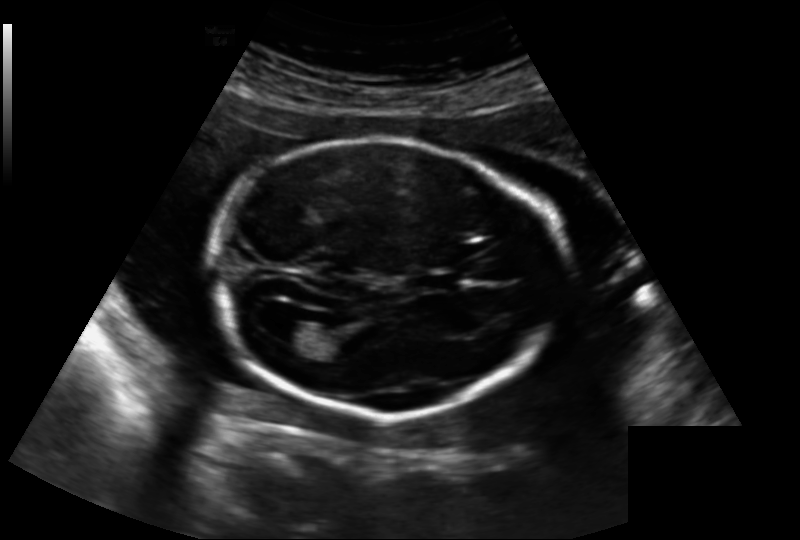
Estimate the fetal head circumference from this 2D ultrasound. Image width: 150.3 mm.

Head circumference: 193.1 mm.